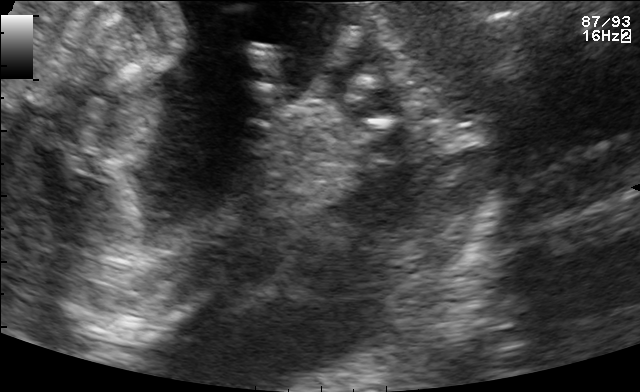
This is a 2D ultrasound frame. Does it show fetal abdomen, fetal brain, fetal femur, fetal thorax, maternal cervix, or other? If it's fetal brain and one of the three standard brain planes (trans-thalamic, trans-cerebellum, trans-ventricular), name which.

Other